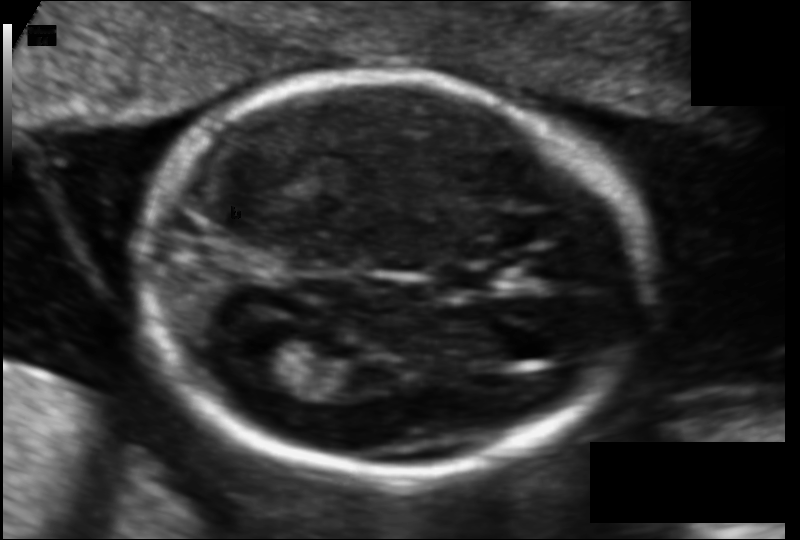
Estimate the fetal head circumference from this 2D ultrasound. Image width: 83.2 mm.

Head circumference: 150.5 mm.